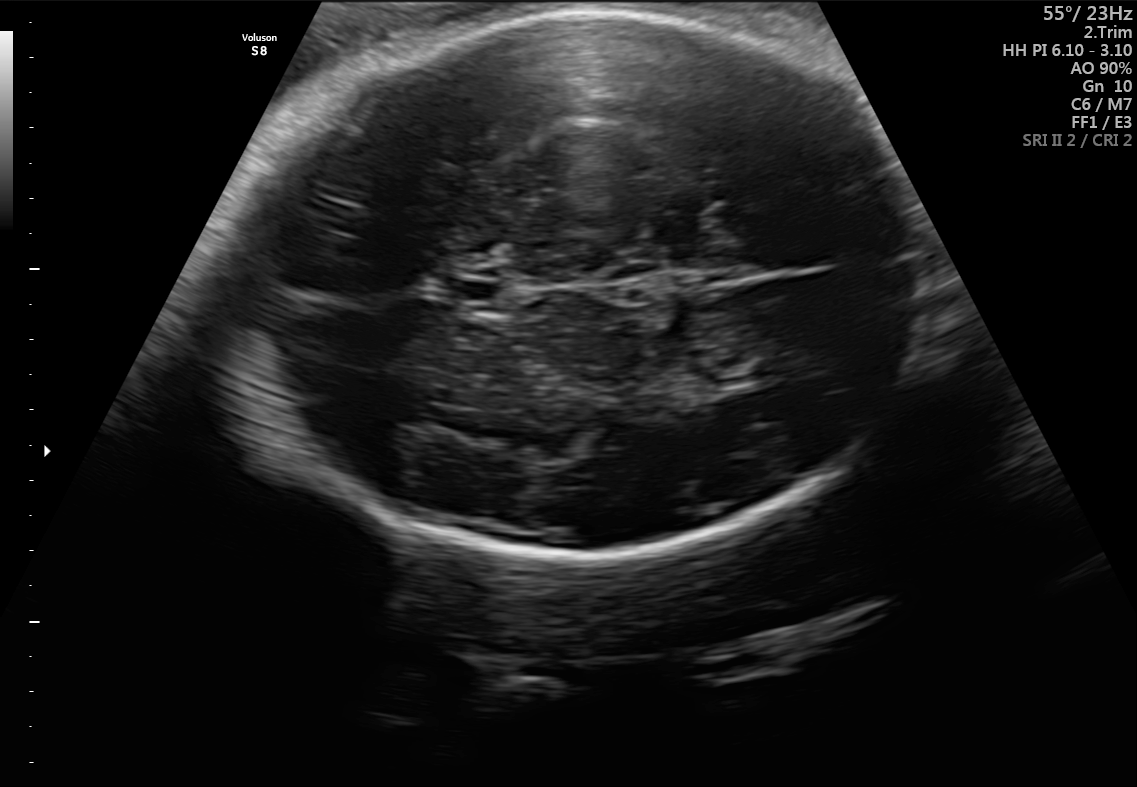
In this fetal brain, trans-thalamic plane, give the bounding box of the cavum septum pellucidum.

[446,278,501,302]